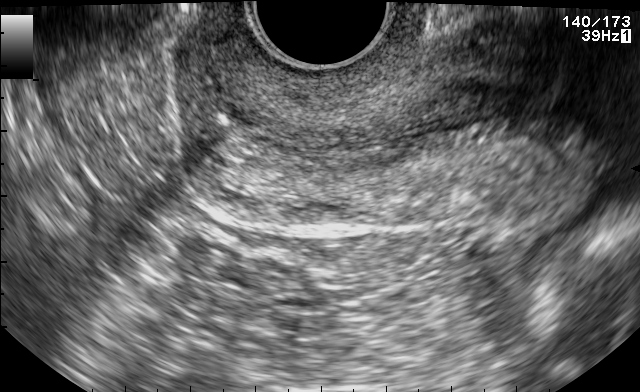
Which standard ultrasound plane is shown: fetal abdomen, fetal brain, fetal femur, fetal thorax, maternal cervix, or other? If it's fetal brain and one of the three standard brain planes (trans-thalamic, trans-cerebellum, trans-ventricular), name which.

Maternal cervix